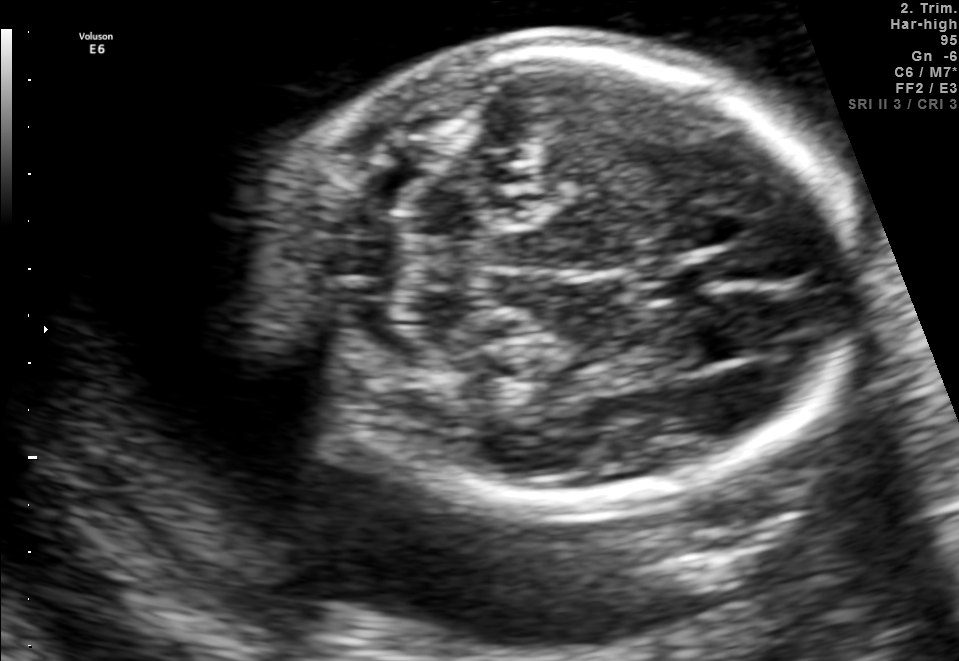
Fetal brain, trans-cerebellum plane. Locate the fetal head.

Head: [253,43,862,498]